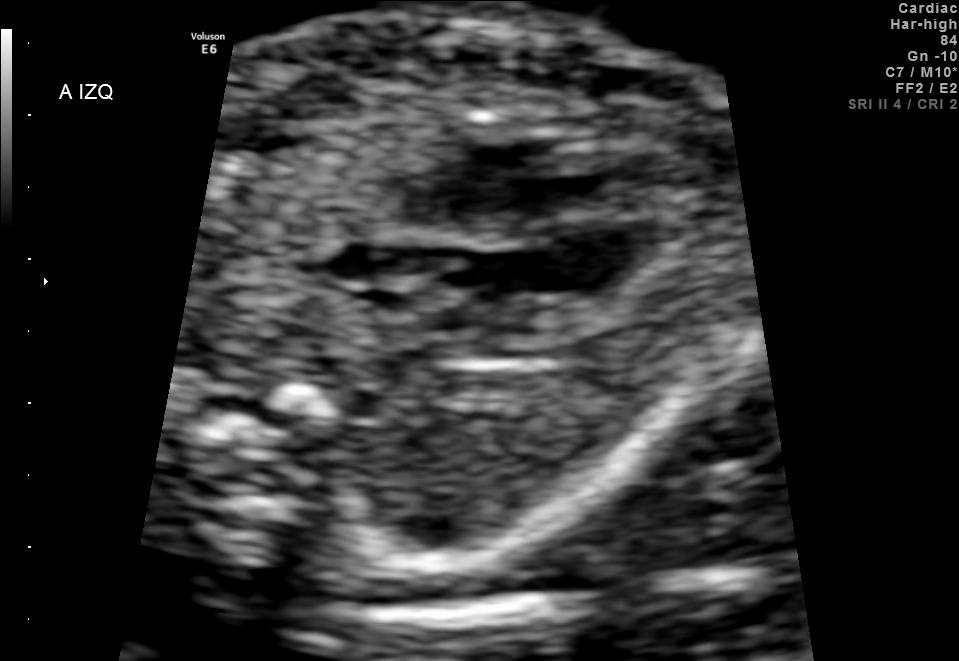
Identify the standard plane in this ultrasound image: fetal abdomen, fetal brain, fetal femur, fetal thorax, maternal cervix, or other. If it's fetal brain and one of the three standard brain planes (trans-thalamic, trans-cerebellum, trans-ventricular), name which.

Fetal thorax